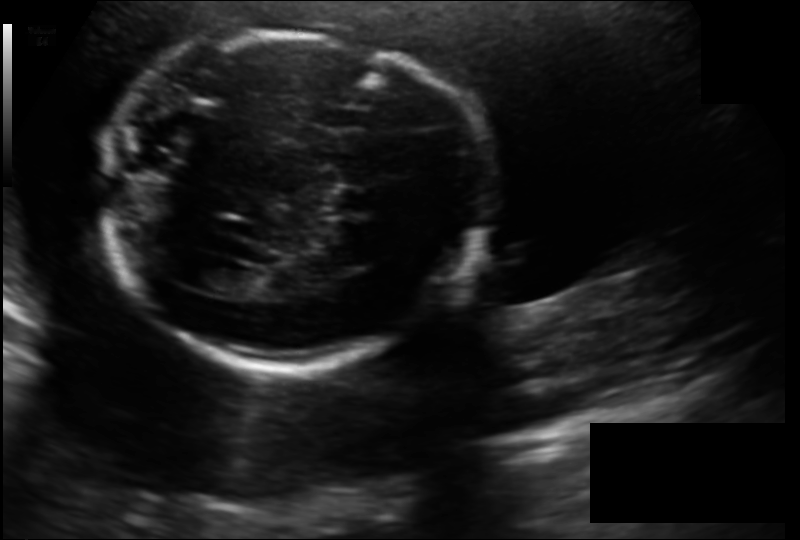
Fetal head ultrasound. Image width: 126.7 mm. Where is the fetal head?

Head bounding box: [98,34,486,367]